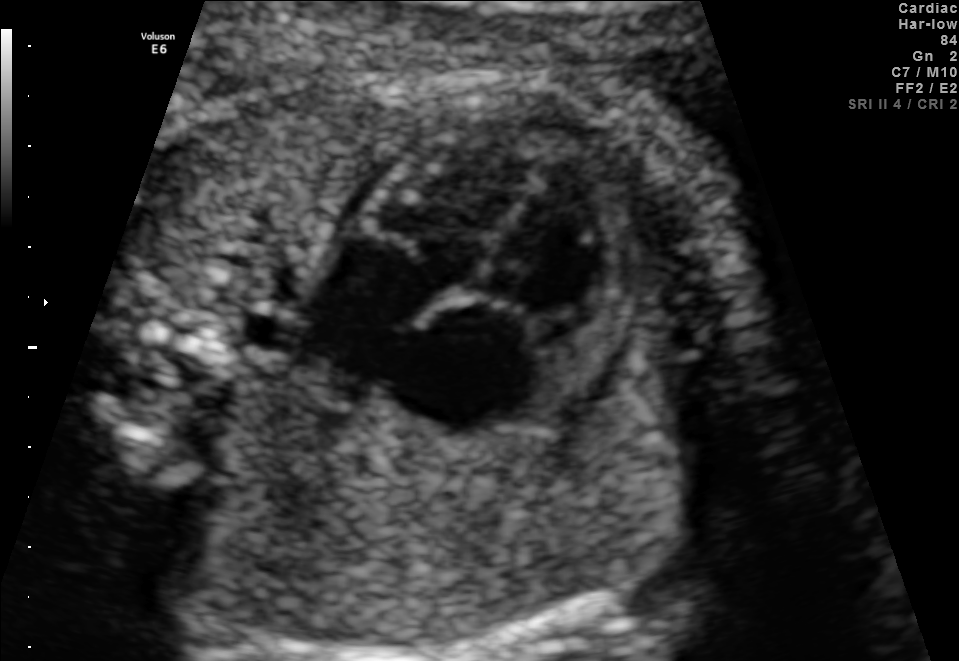
This is a 2D ultrasound frame. Does it show fetal abdomen, fetal brain, fetal femur, fetal thorax, maternal cervix, or other? If it's fetal brain and one of the three standard brain planes (trans-thalamic, trans-cerebellum, trans-ventricular), name which.

Fetal thorax